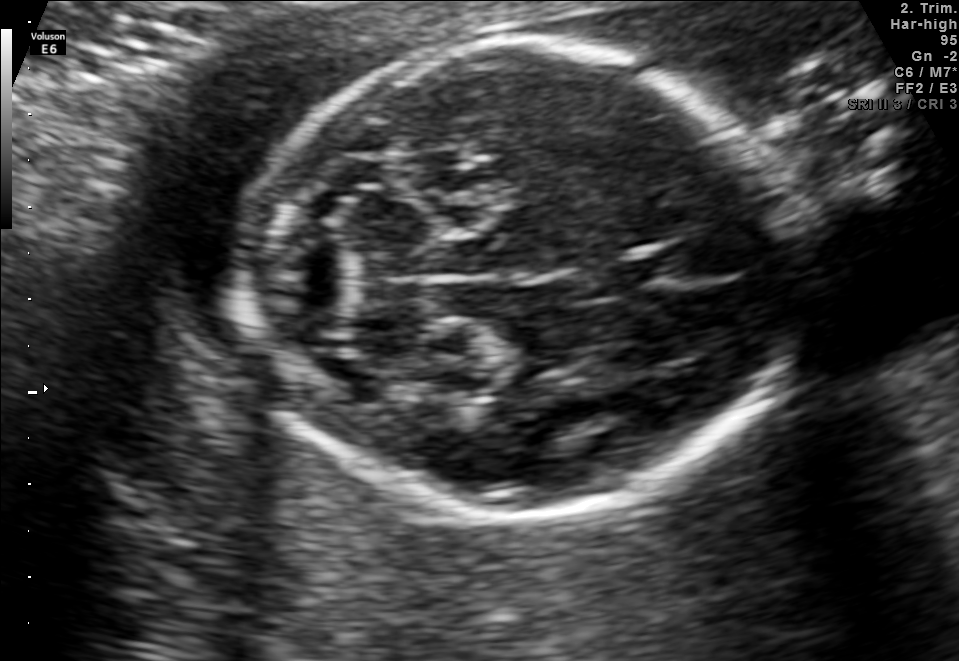
Fetal brain, trans-cerebellum plane. Give [x1,y1,x2,y2] bounding boxes for each visible structure among: fetal head, CSP, LV.

Head: [244,40,793,517]
CSP: [582,250,660,302]